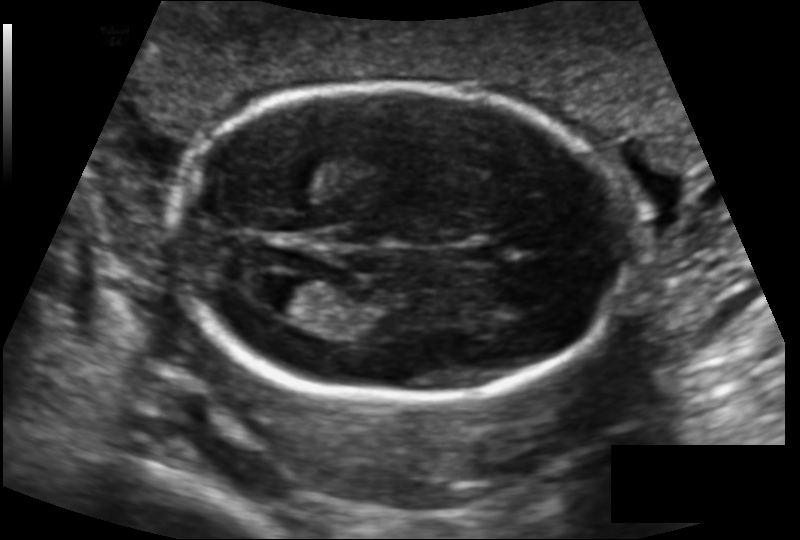
Fetal head ultrasound. Image width: 104.8 mm. Where is the fetal head?

Head bounding box: [173,83,634,400]